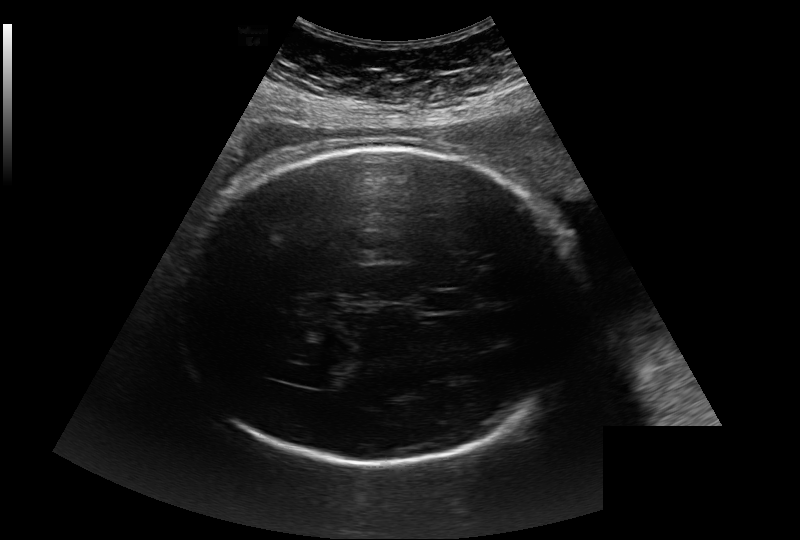
What is the fetal head circumference? Image width is 227.4 mm.

324.0 mm